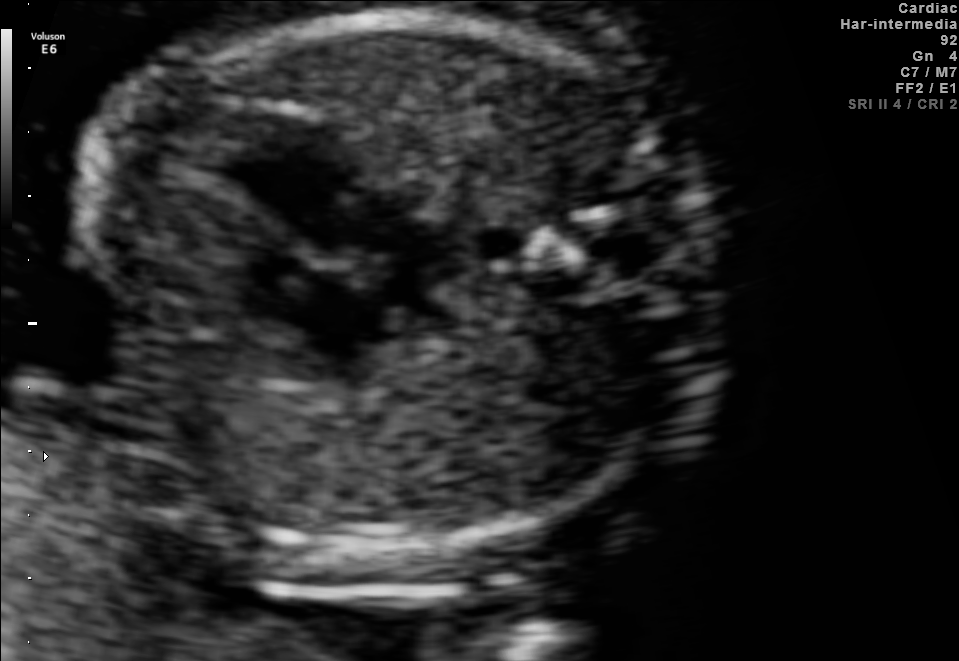
Identify the standard plane in this ultrasound image: fetal abdomen, fetal brain, fetal femur, fetal thorax, maternal cervix, or other. If it's fetal brain and one of the three standard brain planes (trans-thalamic, trans-cerebellum, trans-ventricular), name which.

Fetal thorax